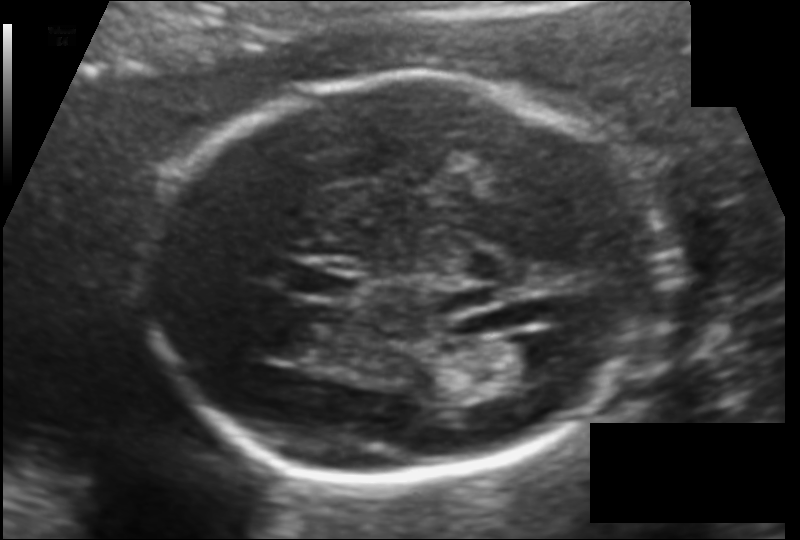
In this fetal head ultrasound, give bounding boxes for the head outline, cavum septum pellucidum (CSP), and lateral ventricle (LV), where visible. Image width: 95.9 mm.

Head: [153,74,664,481]
CSP: [286,263,360,306]
Lateral ventricle: [485,329,571,386]